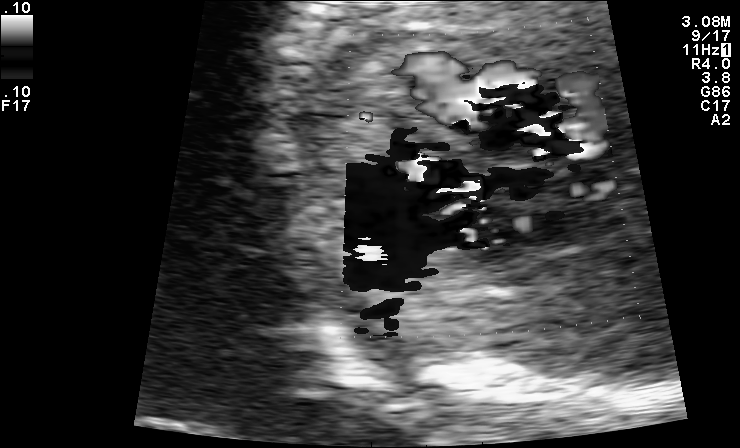
Identify the standard plane in this ultrasound image: fetal abdomen, fetal brain, fetal femur, fetal thorax, maternal cervix, or other. If it's fetal brain and one of the three standard brain planes (trans-thalamic, trans-cerebellum, trans-ventricular), name which.

Other